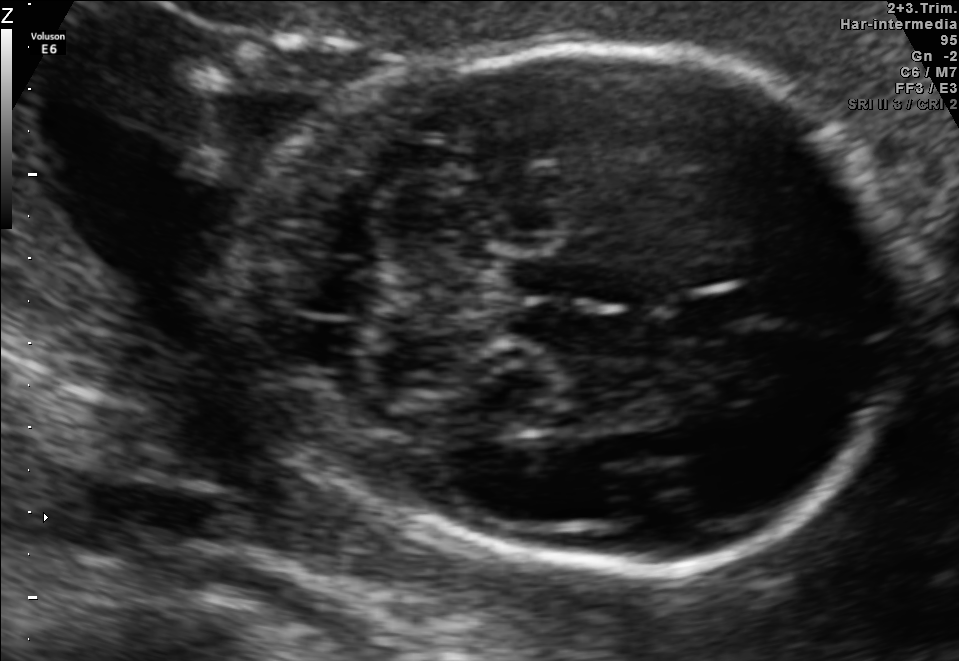
Identify the standard plane in this ultrasound image: fetal abdomen, fetal brain, fetal femur, fetal thorax, maternal cervix, or other. If it's fetal brain and one of the three standard brain planes (trans-thalamic, trans-cerebellum, trans-ventricular), name which.

Fetal brain (trans-cerebellum plane)